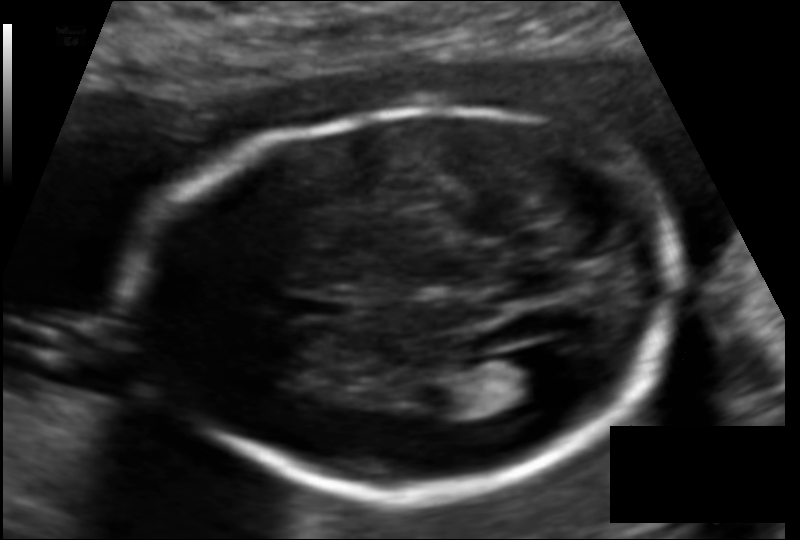
Fetal head ultrasound. Image width: 91.1 mm. Locate the lateral ventricle.

Lateral ventricle: [481,344,561,413]